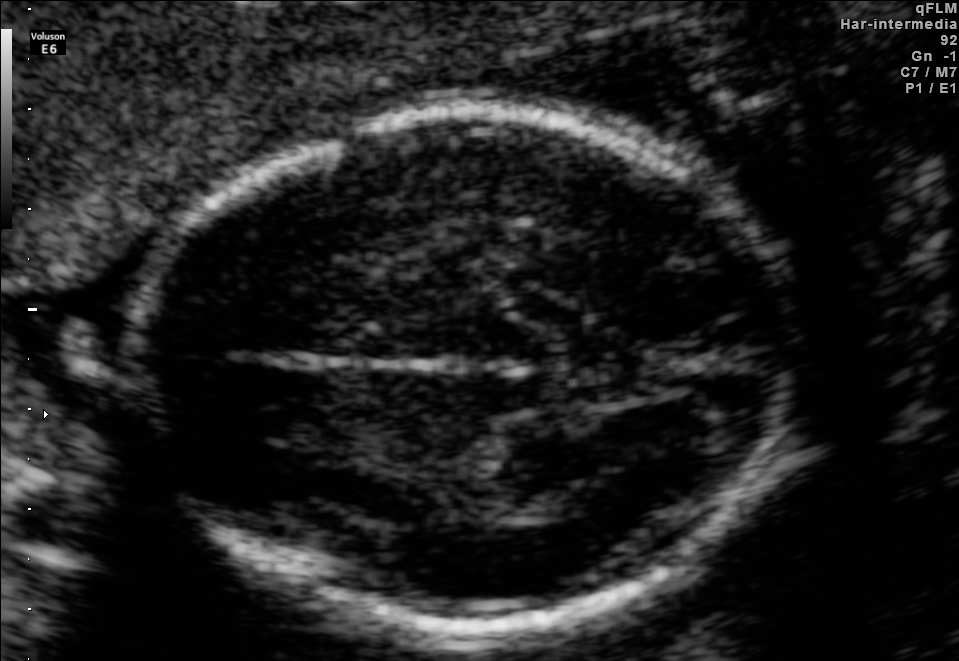
Fetal brain, trans-thalamic plane. Locate the fetal head and, if visible, the cavum septum pellucidum (CSP) and lateral ventricle (LV). Give bounding boxes as [x1,y1,x2,y2].

Head: [133,113,792,636]